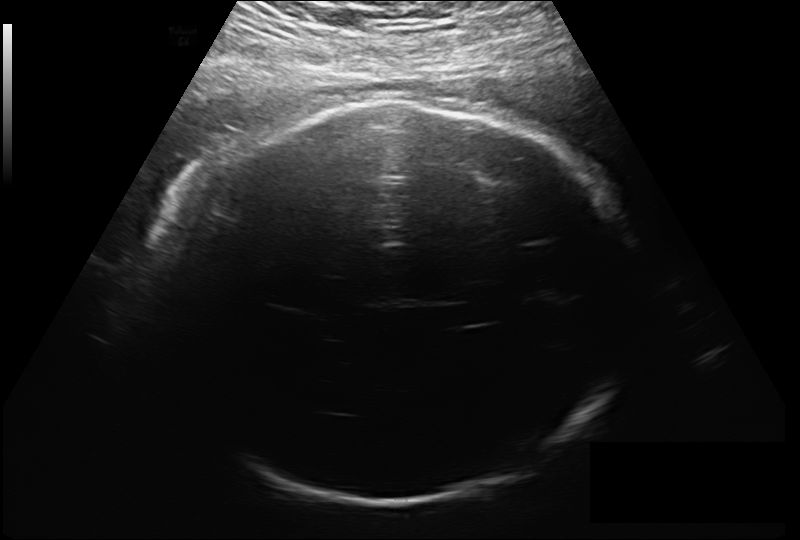
Estimate the fetal head circumference from this 2D ultrasound.

Head circumference: 306.0 mm (image width 170.5 mm).